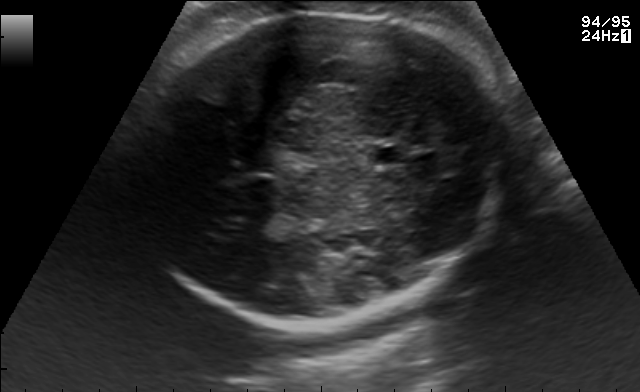
Fetal brain, trans-thalamic plane. Locate the fetal head.

Head: [133,11,507,323]